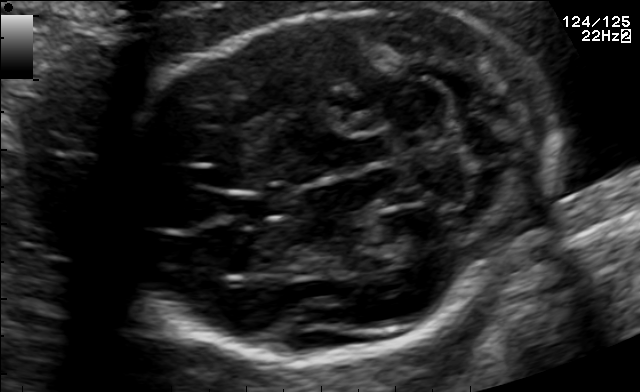
This is a 2D ultrasound frame. Does it show fetal abdomen, fetal brain, fetal femur, fetal thorax, maternal cervix, or other? If it's fetal brain and one of the three standard brain planes (trans-thalamic, trans-cerebellum, trans-ventricular), name which.

Fetal brain (trans-cerebellum plane)